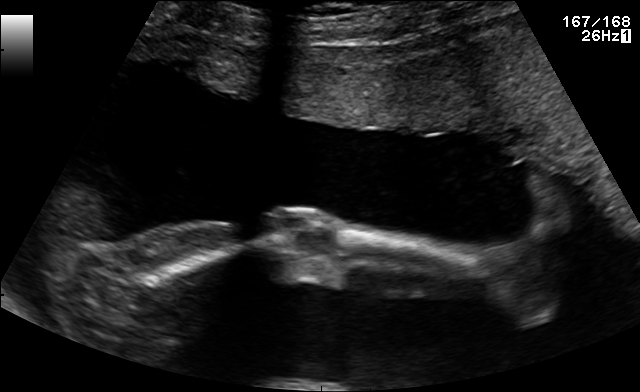
Identify the standard plane in this ultrasound image: fetal abdomen, fetal brain, fetal femur, fetal thorax, maternal cervix, or other. If it's fetal brain and one of the three standard brain planes (trans-thalamic, trans-cerebellum, trans-ventricular), name which.

Fetal femur